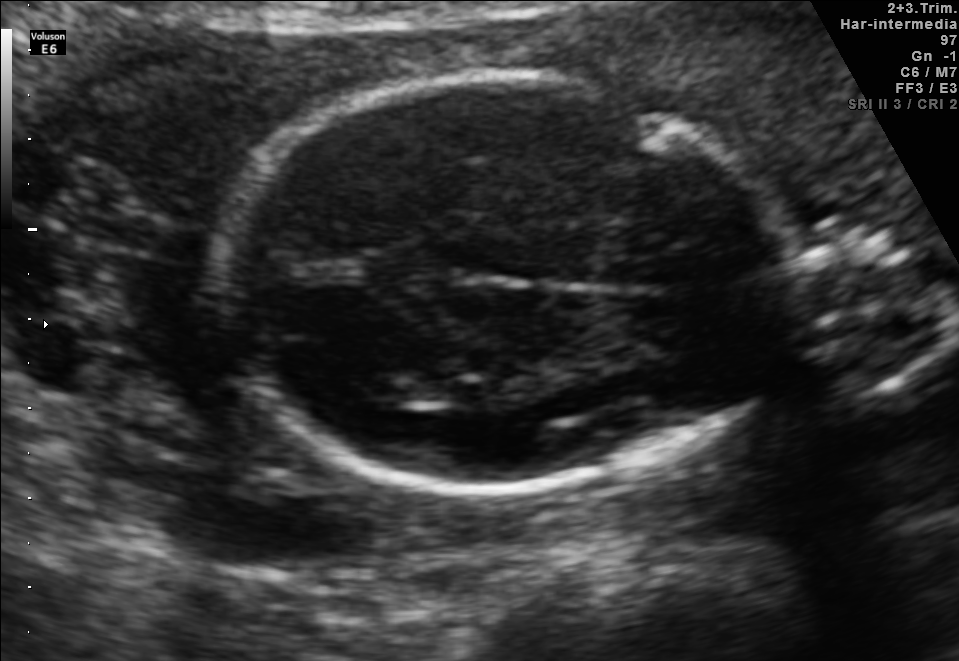
In this fetal brain, trans-thalamic plane, give bounding boxes for the head outline, cavum septum pellucidum (CSP), and lateral ventricle (LV), where visible.

Head: [217,74,788,491]
Lateral ventricle: [348,373,430,407]